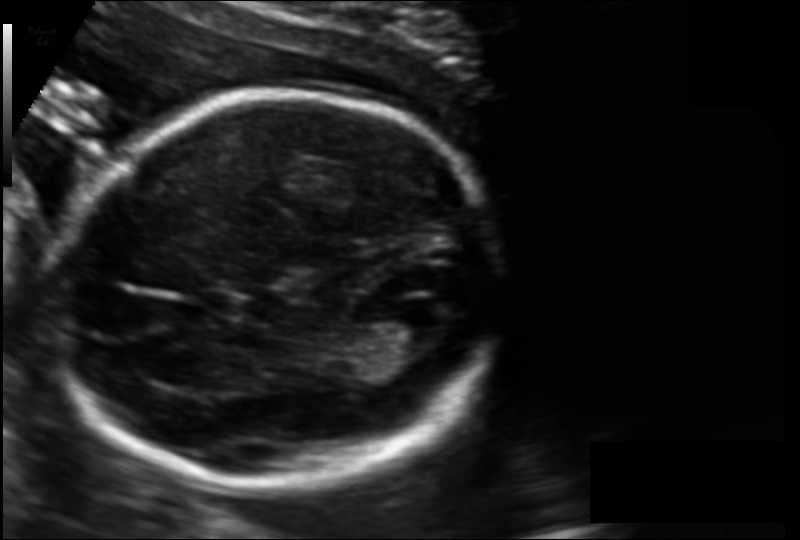
In this fetal head ultrasound, give the bounding box of the lateral ventricle. Image width: 102.4 mm.

[375,290,453,359]